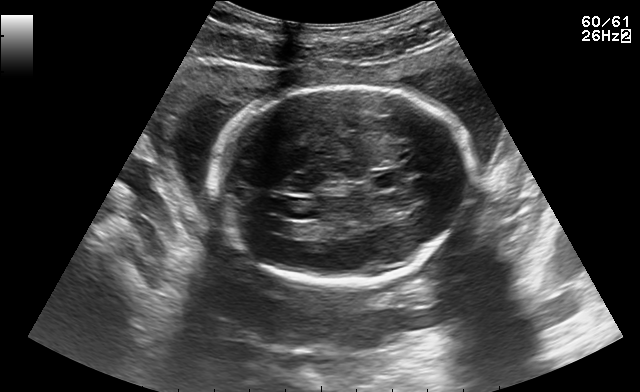
In this fetal brain, trans-ventricular plane, give the bounding box of the cavum septum pellucidum.

[373,172,397,190]